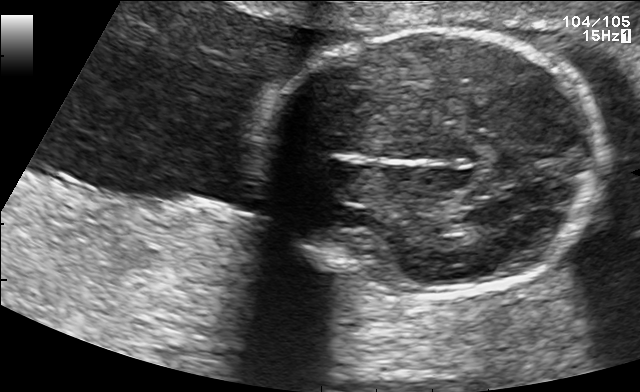
Classify this ultrasound image as one of these — fetal abdomen, fetal brain, fetal femur, fetal thorax, maternal cervix, or other. If it's fetal brain and one of the three standard brain planes (trans-thalamic, trans-cerebellum, trans-ventricular), name which.

Fetal brain (trans-thalamic plane)